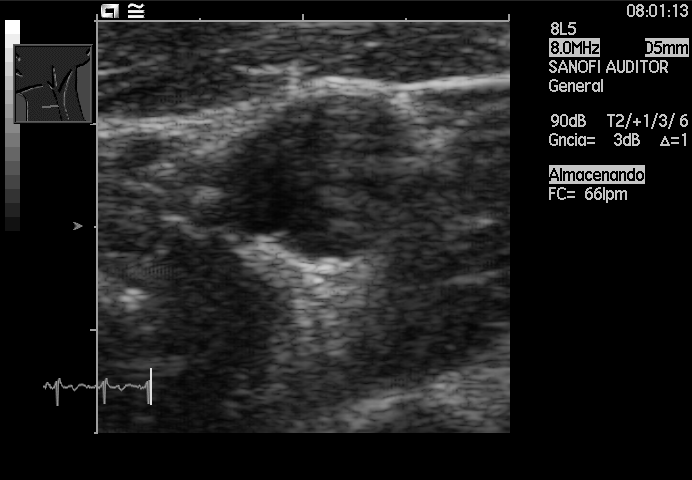
This is a 2D ultrasound frame. Does it show fetal abdomen, fetal brain, fetal femur, fetal thorax, maternal cervix, or other? If it's fetal brain and one of the three standard brain planes (trans-thalamic, trans-cerebellum, trans-ventricular), name which.

Other